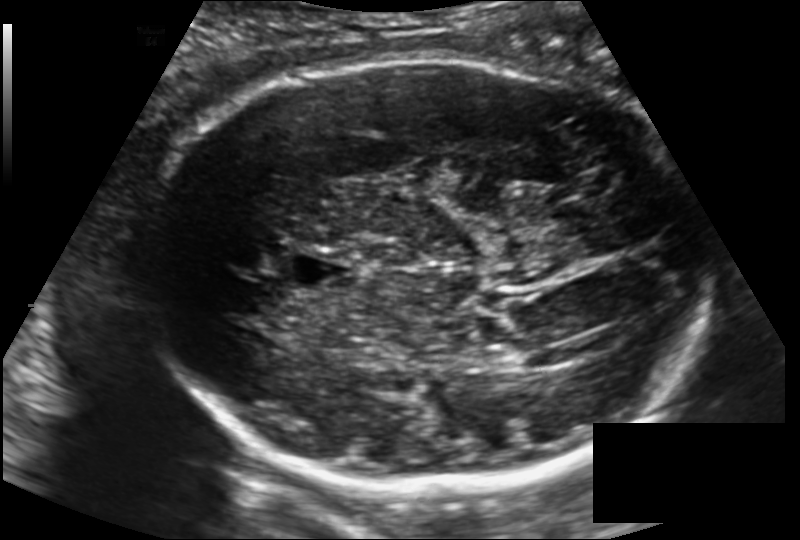
Fetal head ultrasound. Image width: 136.5 mm. Give [x1,y1,x2,y2] bounding boxes for each visible structure among: fetal head, CSP, LV.

Head: [137,59,710,486]
CSP: [284,249,360,296]
Lateral ventricle: [494,338,546,370]